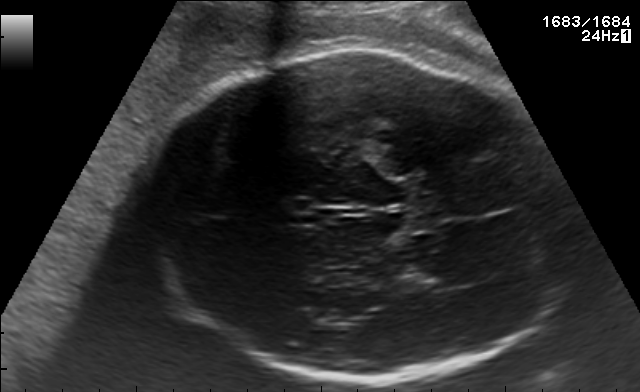
Fetal brain, trans-thalamic plane. Where is the fetal head?

Head bounding box: [136,47,564,382]